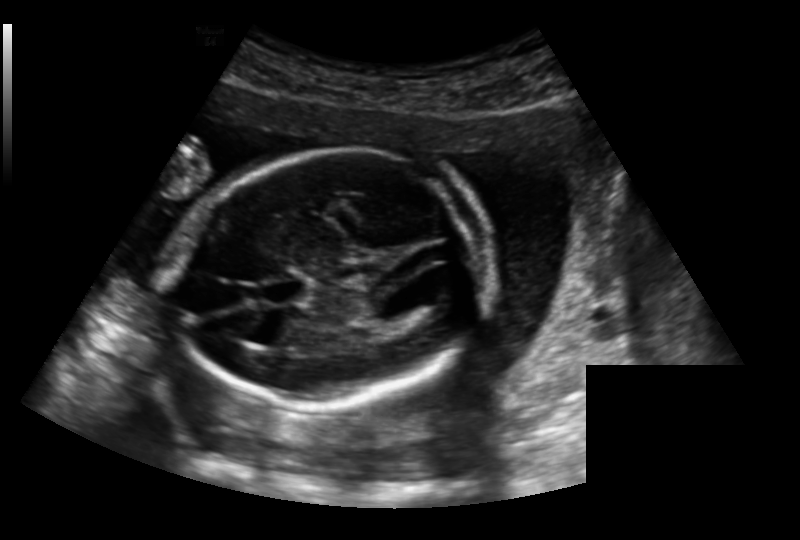
Fetal head ultrasound. Image width: 152.5 mm. Locate the cavum septum pellucidum.

CSP: [263,275,307,306]